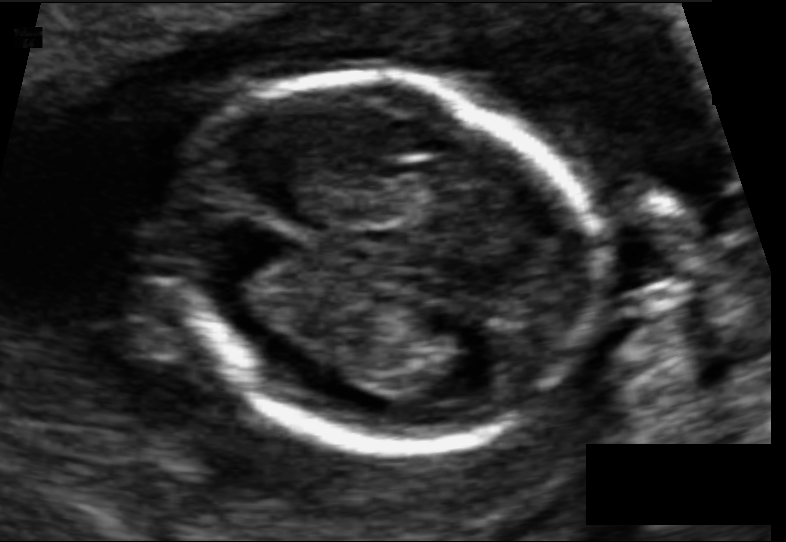
Fetal head ultrasound. Image width: 58.4 mm. Locate the fetal head.

Head: [170,76,596,453]